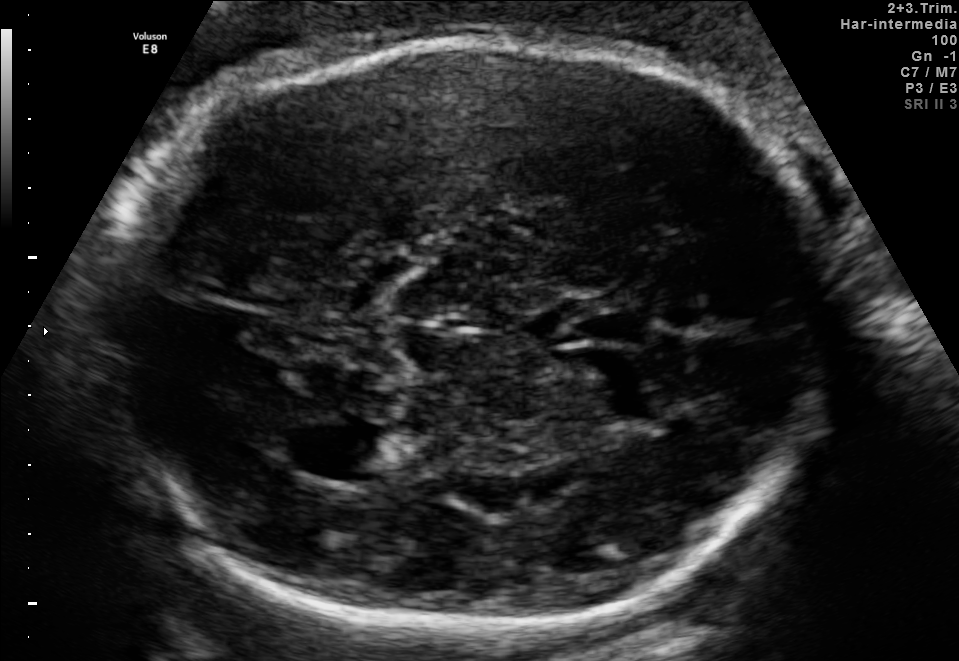
In this fetal brain, trans-thalamic plane, give the bounding box of the cavum septum pellucidum.

[539,302,652,352]